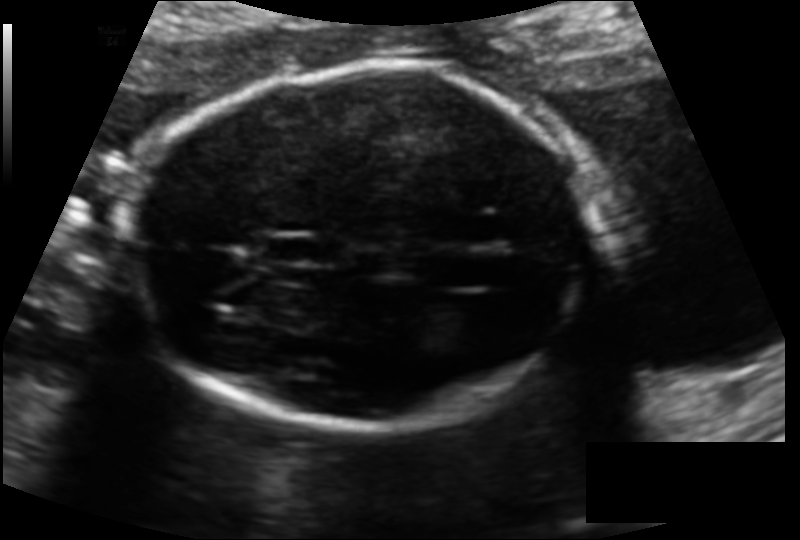
In this fetal head ultrasound, give the bounding box of the fetal head. Image width: 101.0 mm.

[127,65,591,429]